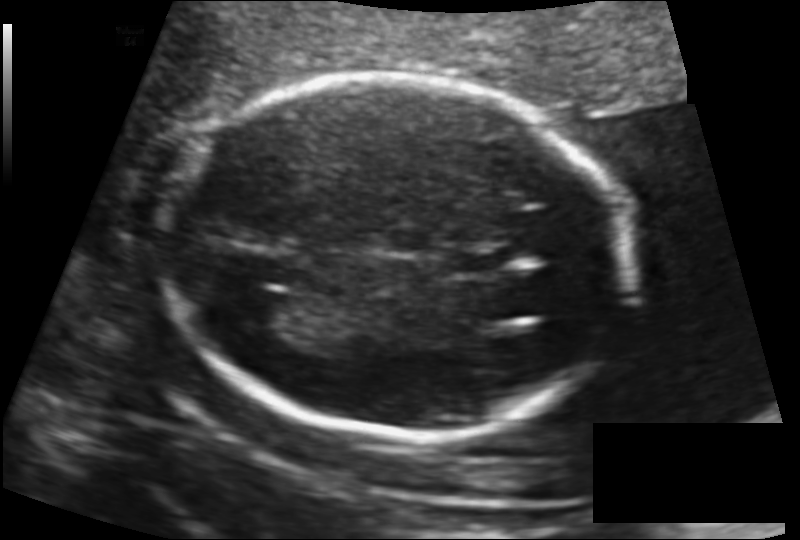
Estimate the fetal head circumference from this 2D ultrasound. Image width: 104.1 mm.

Head circumference: 175.8 mm.